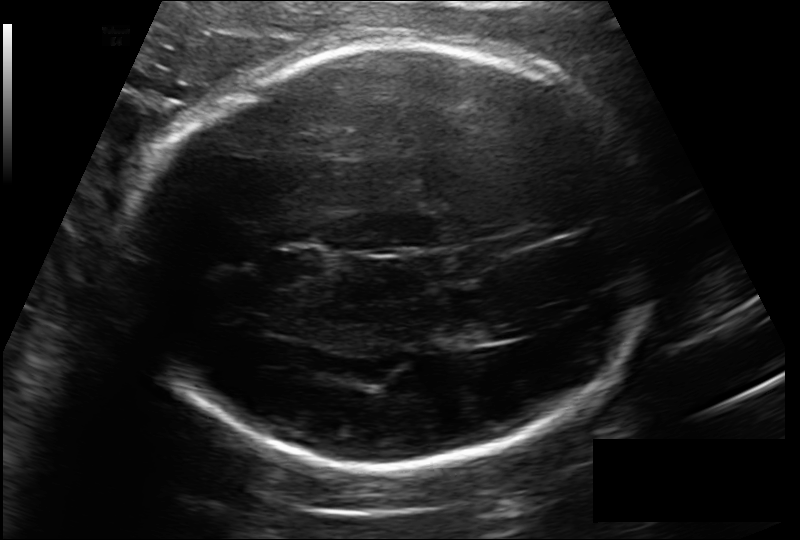
In this fetal head ultrasound, give the bounding box of the lateral ventricle. Image width: 148.1 mm.

[459,318,510,347]